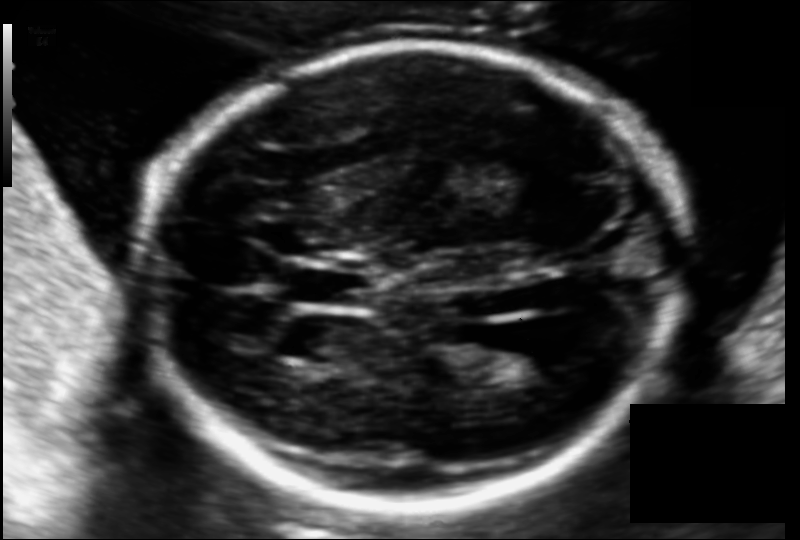
In this fetal head ultrasound, give the bounding box of the cavum septum pellucidum. Image width: 94.4 mm.

[290,269,366,307]